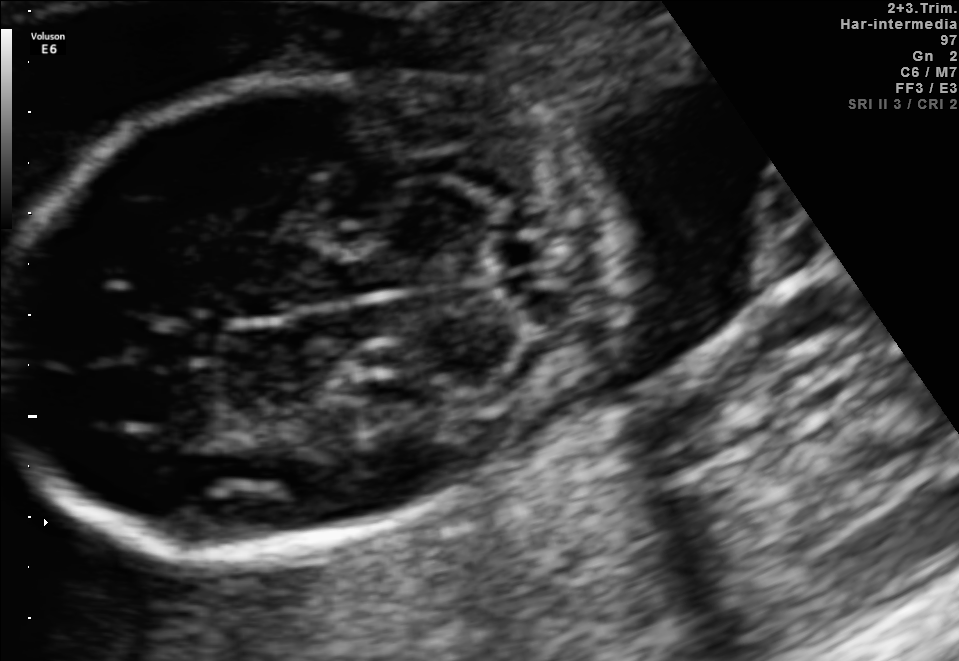
Fetal brain, trans-cerebellum plane. Where is the cavum septum pellucidum?

CSP bounding box: [138,318,220,372]